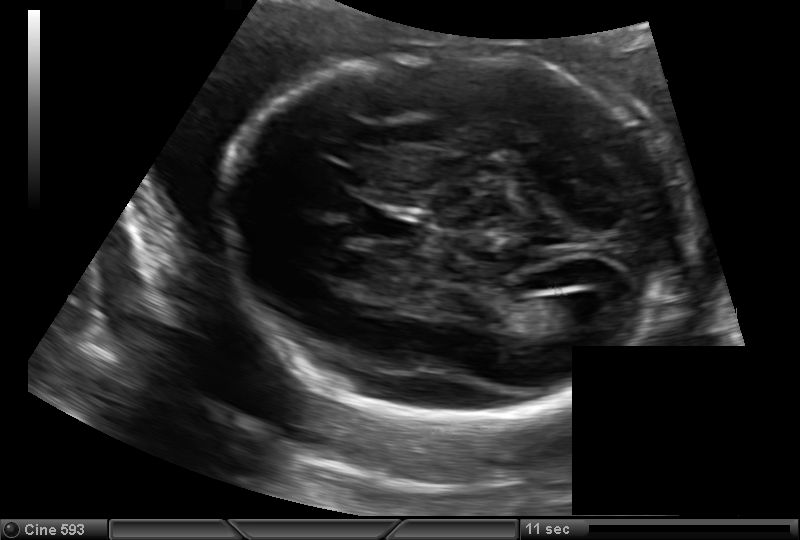
From this fetal ultrasound, estimate the head circumference (image width 115.2 mm).

Head circumference: 196.0 mm.